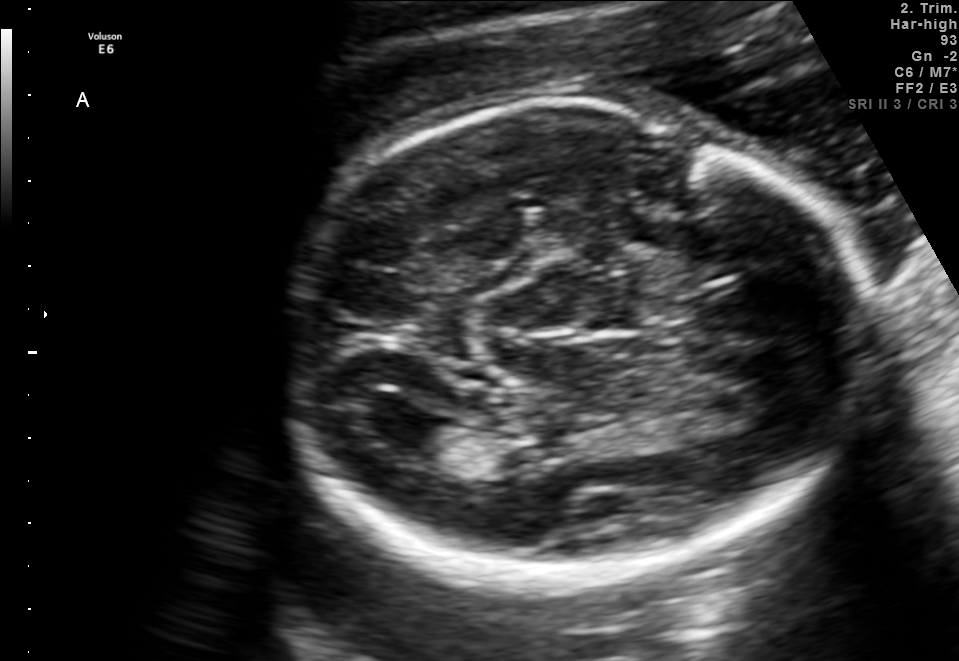
Fetal brain, trans-ventricular plane. Where is the fetal head?

Head bounding box: [271,101,880,598]